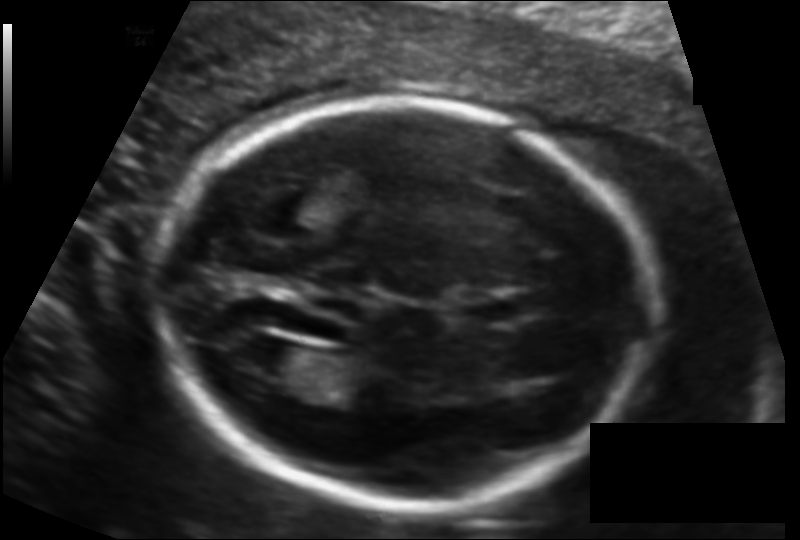
In this fetal head ultrasound, give the bounding box of the fetal head. Image width: 98.9 mm.

[158,98,649,507]